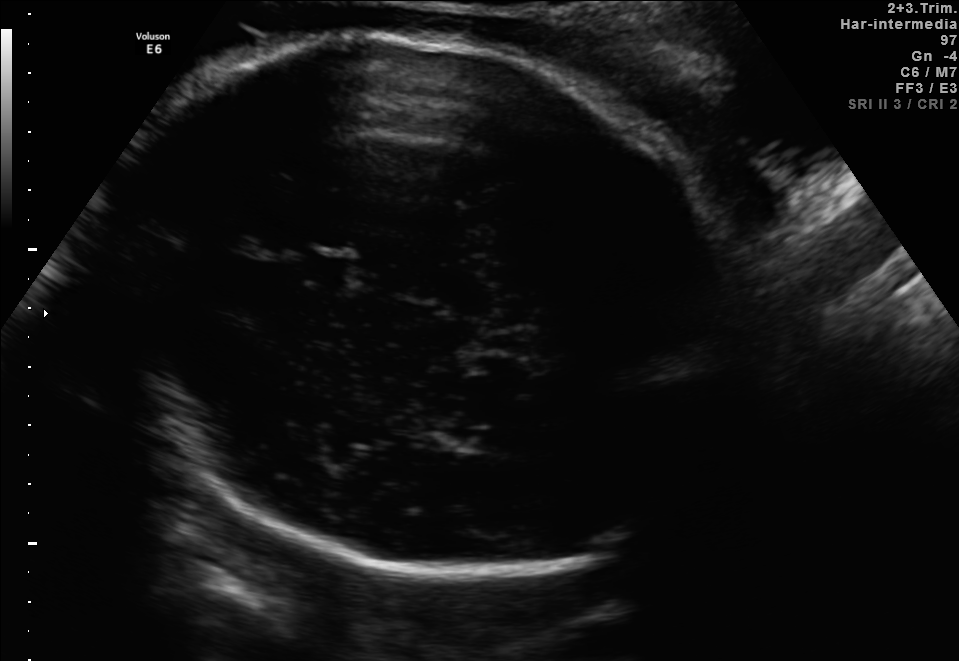
Fetal brain, trans-thalamic plane. Locate the fetal head and, if visible, the cavum septum pellucidum (CSP) and lateral ventricle (LV). Give bounding boxes as [x1,y1,x2,y2].

Head: [98,27,751,578]
CSP: [307,254,347,286]